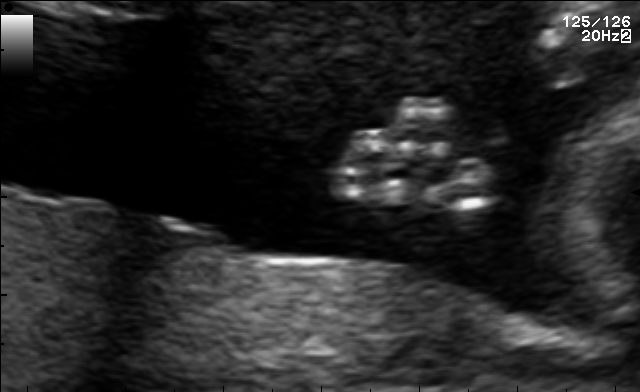
Identify the standard plane in this ultrasound image: fetal abdomen, fetal brain, fetal femur, fetal thorax, maternal cervix, or other. If it's fetal brain and one of the three standard brain planes (trans-thalamic, trans-cerebellum, trans-ventricular), name which.

Other